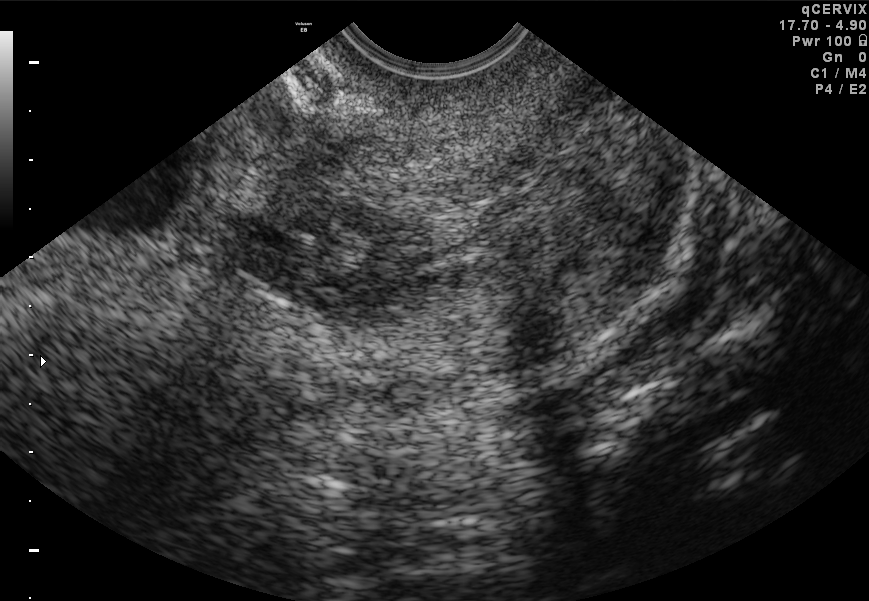
This is a 2D ultrasound frame. Does it show fetal abdomen, fetal brain, fetal femur, fetal thorax, maternal cervix, or other? If it's fetal brain and one of the three standard brain planes (trans-thalamic, trans-cerebellum, trans-ventricular), name which.

Maternal cervix